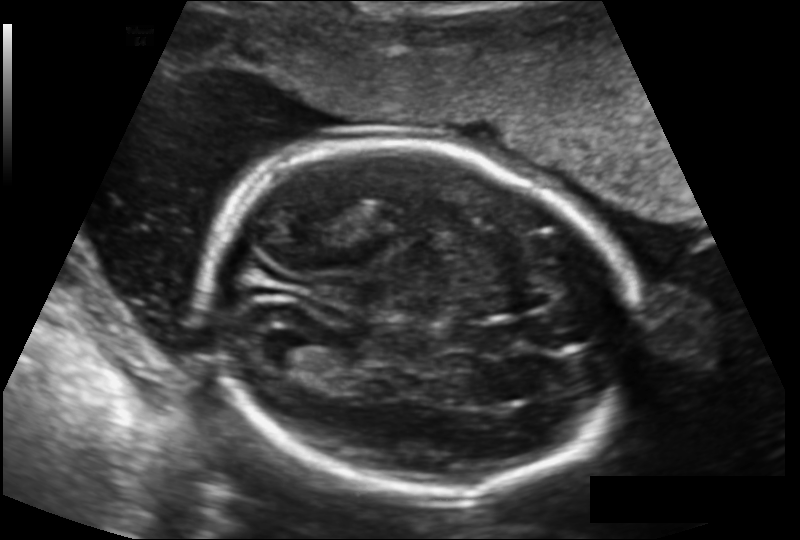
From this fetal ultrasound, estimate the head circumference (image width 114.2 mm).

Head circumference: 183.7 mm.